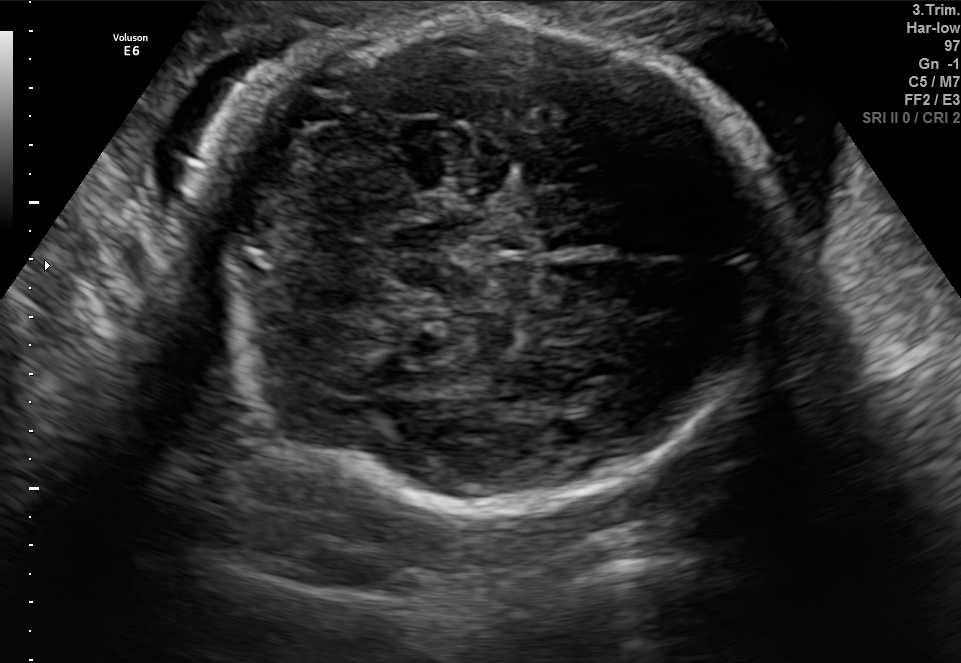
Fetal brain, trans-cerebellum plane. Where is the fetal head?

Head bounding box: [184,15,775,502]